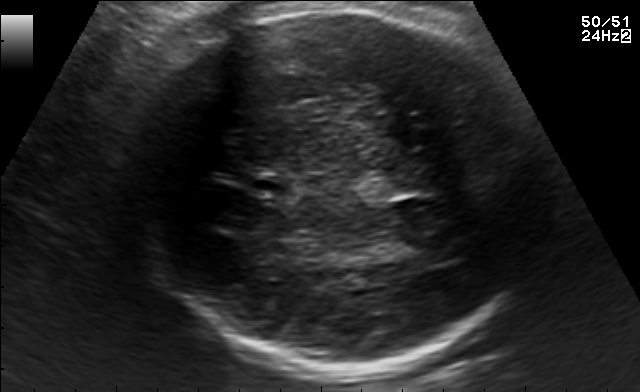
In this fetal brain, trans-thalamic plane, give bounding boxes for the head outline, cavum septum pellucidum (CSP), and lateral ventricle (LV), where visible.

Head: [132,8,537,372]
CSP: [251,175,290,195]